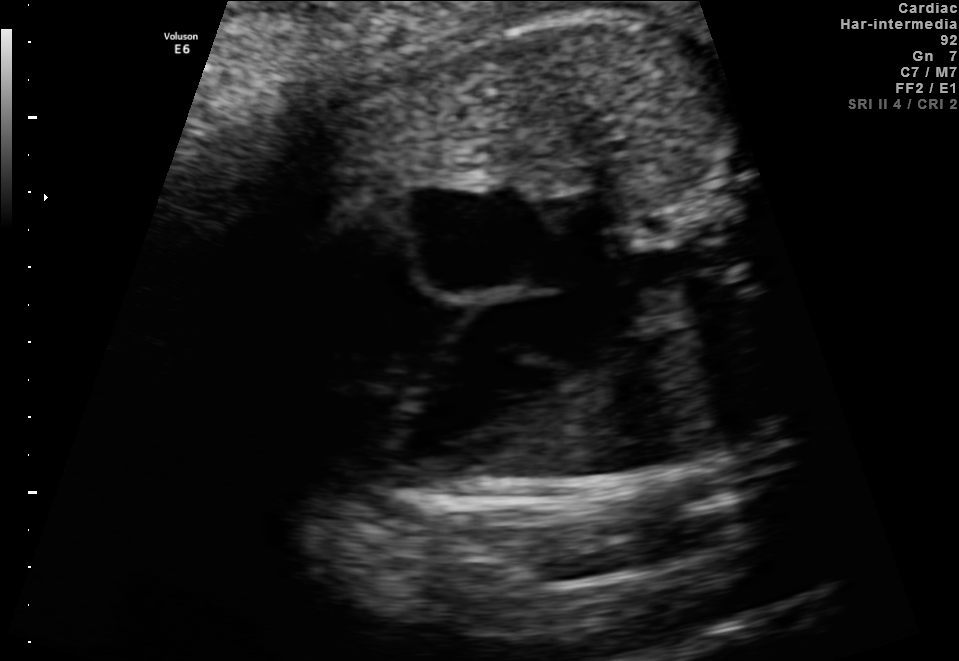
Which standard ultrasound plane is shown: fetal abdomen, fetal brain, fetal femur, fetal thorax, maternal cervix, or other? If it's fetal brain and one of the three standard brain planes (trans-thalamic, trans-cerebellum, trans-ventricular), name which.

Fetal thorax